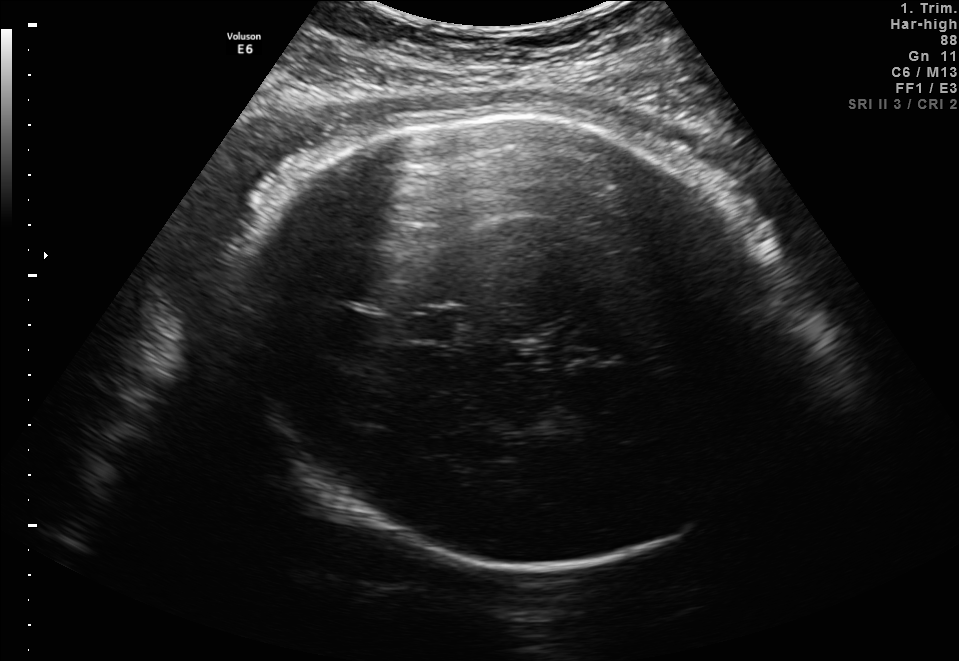
Fetal brain, trans-thalamic plane. Where is the cavum septum pellucidum?

CSP bounding box: [402,308,460,339]